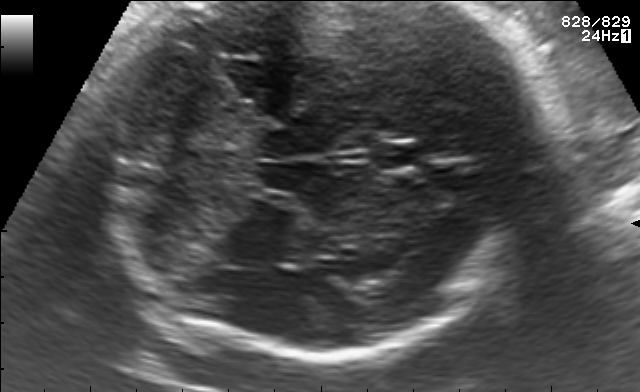
In this fetal brain, trans-cerebellum plane, give bounding boxes for the head outline, cavum septum pellucidum (CSP), and lateral ventricle (LV), where visible.

Head: [115,2,557,356]
CSP: [372,140,420,171]